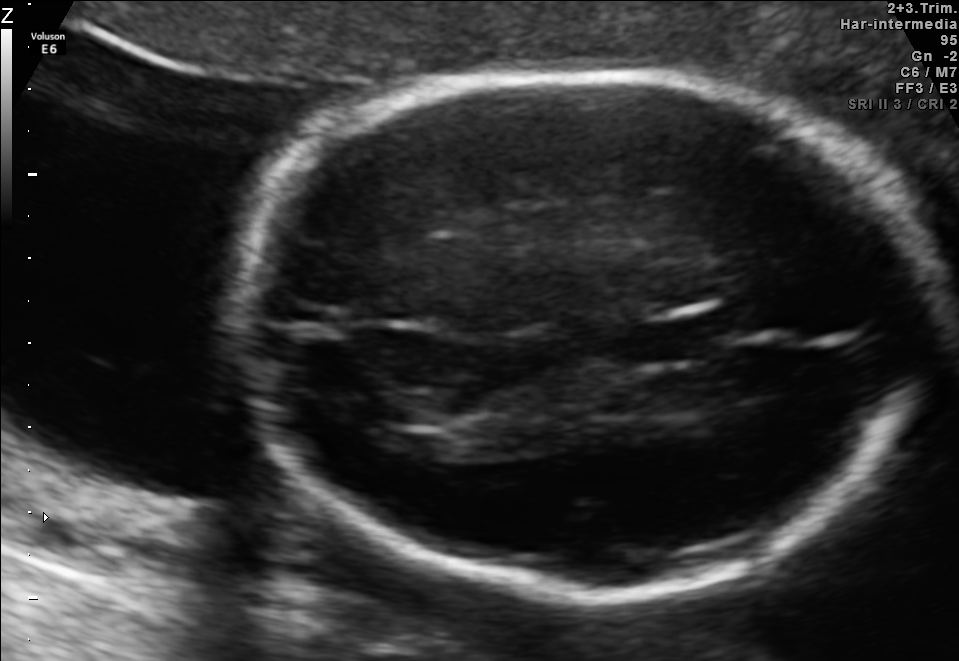
Fetal brain, trans-thalamic plane. Locate the cavum septum pellucidum.

CSP: [631,312,725,369]